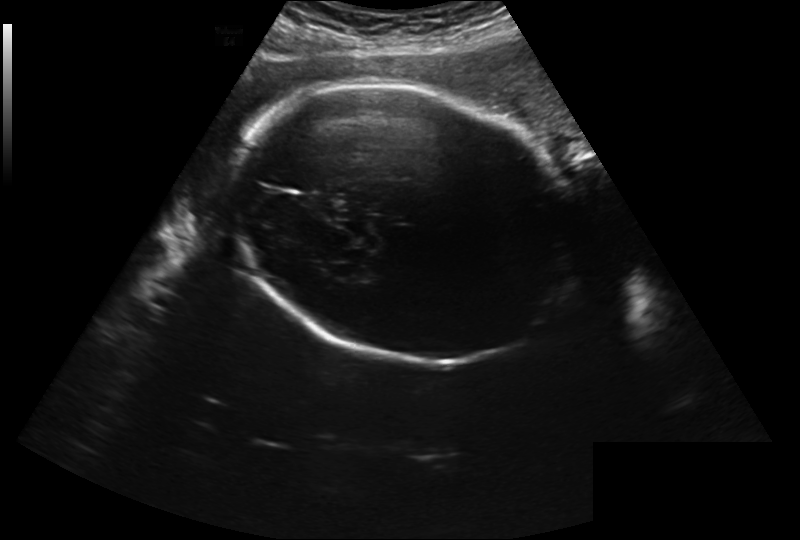
Measure the fetal head circumference shown in this ultrasound image. Image width: 223.8 mm.

Head circumference: 279.4 mm.